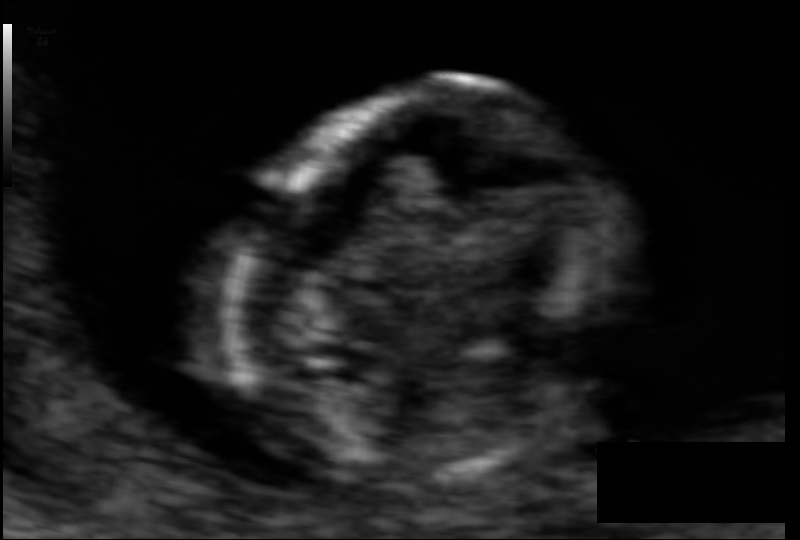
In this fetal head ultrasound, give bounding boxes for the head outline, cavum septum pellucidum (CSP), and lateral ventricle (LV), where visible. Image width: 44.4 mm.

Head: [233,80,606,488]